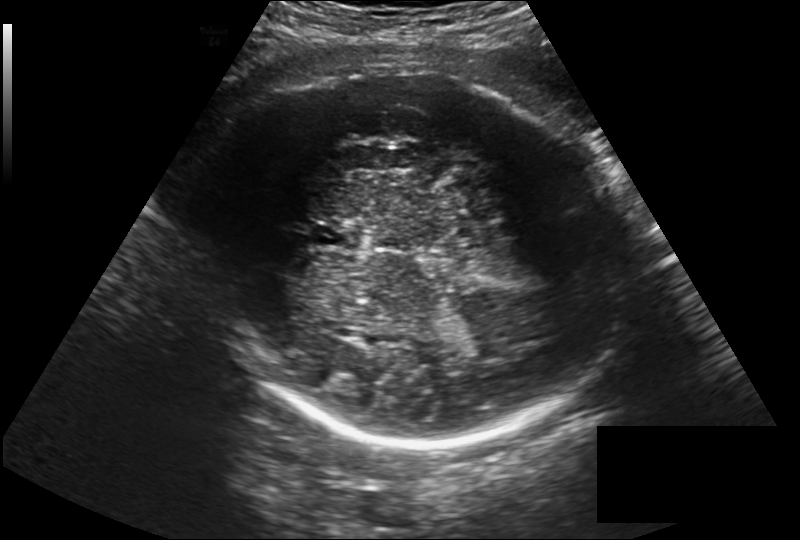
Fetal head ultrasound. Image width: 205.7 mm. Give [x1,y1,x2,y2] bounding boxes for each visible structure among: fetal head, CSP, LV.

Head: [210,74,626,446]
CSP: [310,220,365,251]